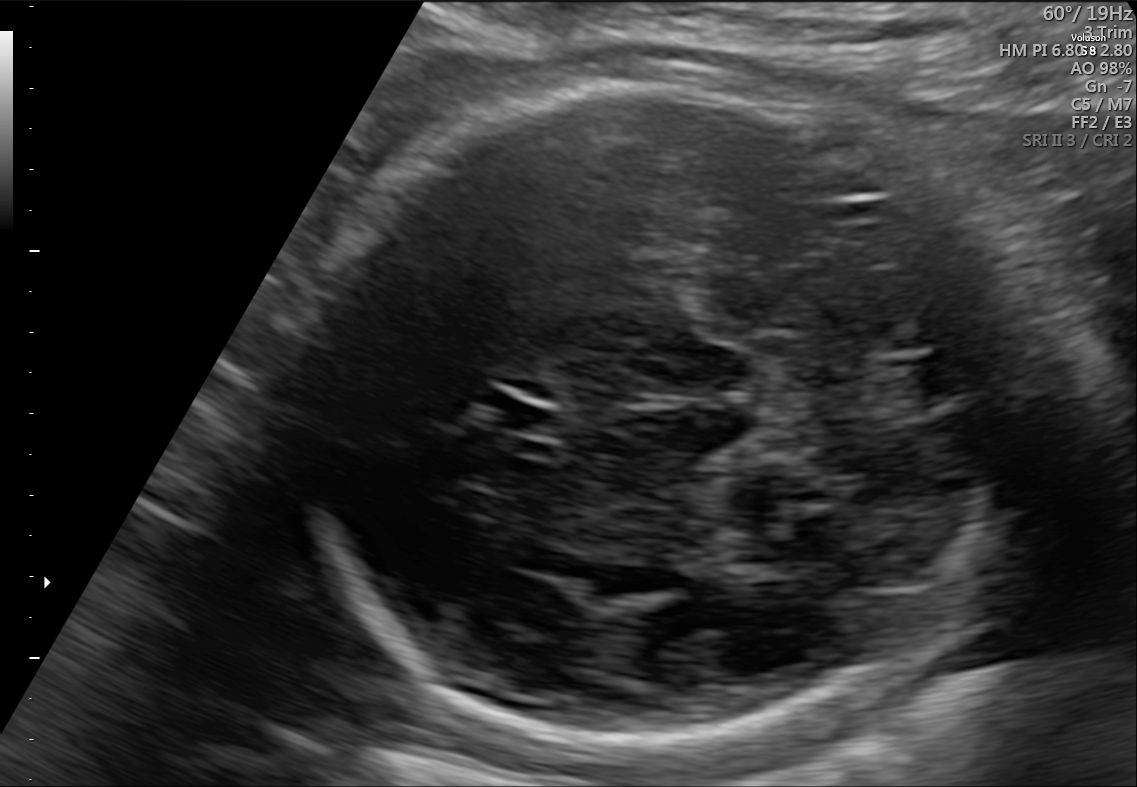
In this fetal brain, trans-cerebellum plane, give the bounding box of the fetal head.

[302,83,982,756]